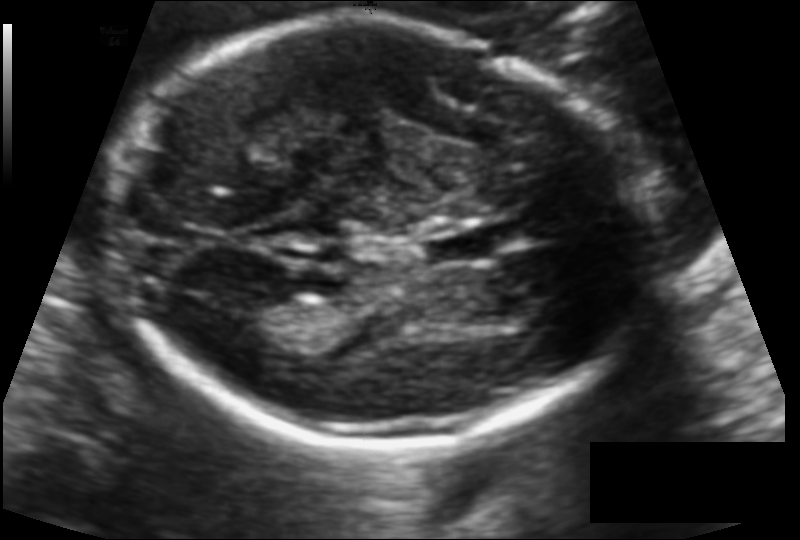
Fetal head ultrasound. Image width: 90.9 mm. Locate the fetal head.

Head: [110,20,650,444]